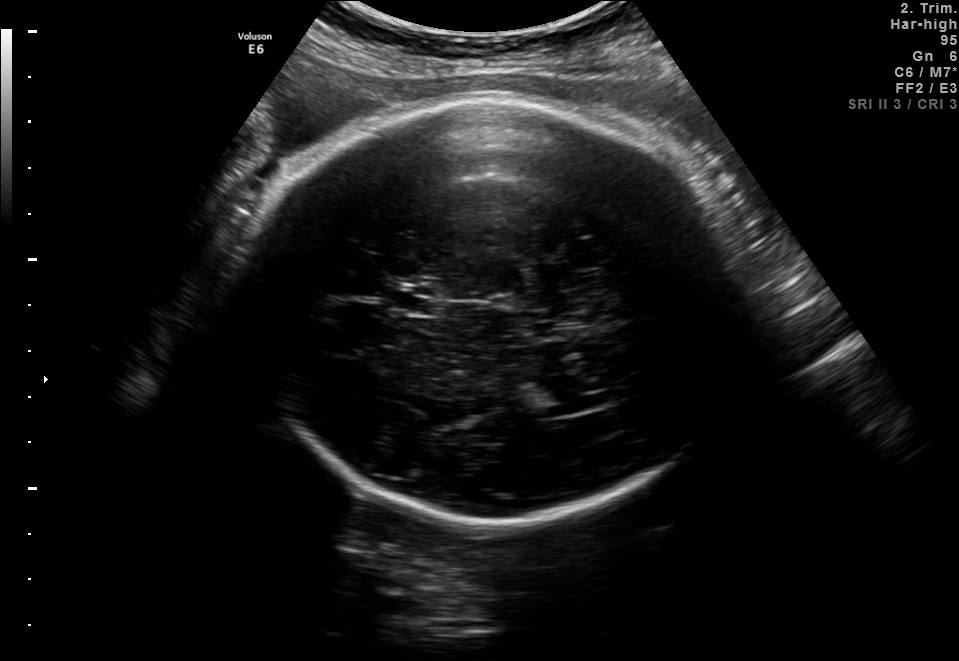
Fetal brain, trans-ventricular plane. Where is the lateral ventricle?

Lateral ventricle bounding box: [527,373,595,419]